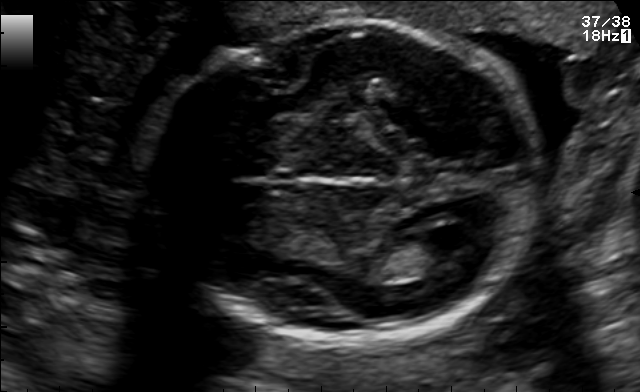
In this fetal brain, trans-ventricular plane, give the bounding box of the cavum septum pellucidum.

[273,174,297,190]